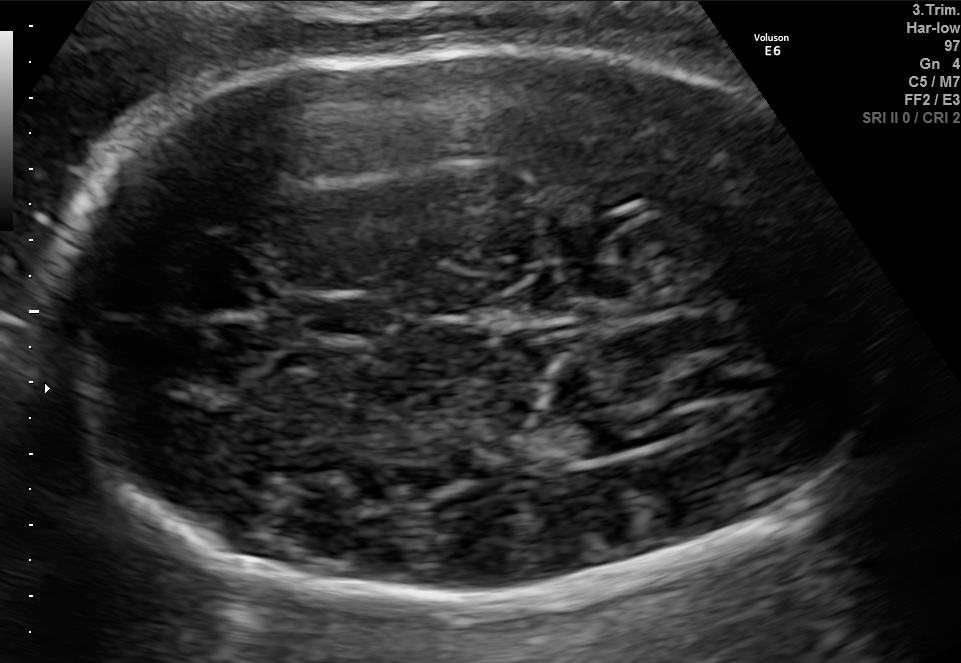
Fetal brain, trans-thalamic plane. Locate the lateral ventricle.

Lateral ventricle: [532,408,649,470]